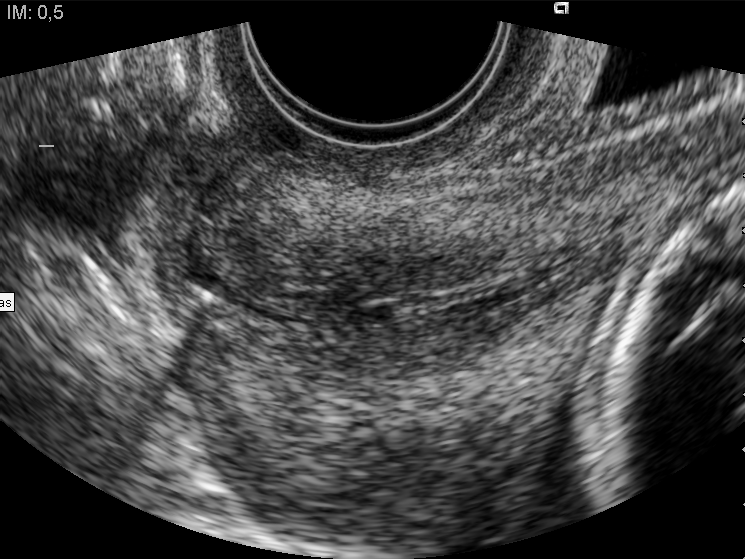
Classify this ultrasound image as one of these — fetal abdomen, fetal brain, fetal femur, fetal thorax, maternal cervix, or other. If it's fetal brain and one of the three standard brain planes (trans-thalamic, trans-cerebellum, trans-ventricular), name which.

Maternal cervix